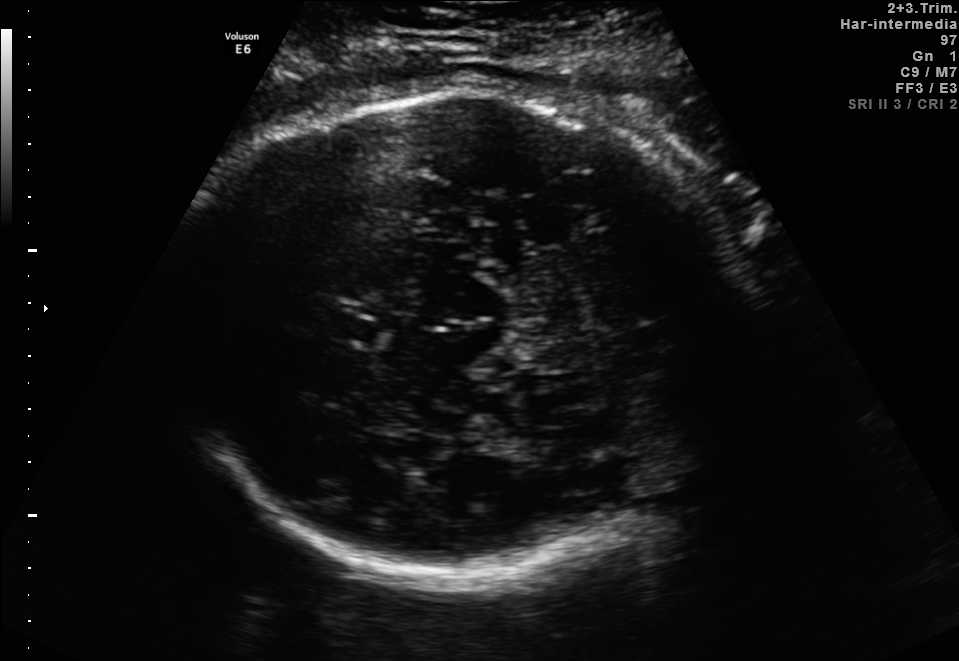
Fetal brain, trans-thalamic plane. Give [x1,y1,x2,y2] bounding boxes for each visible structure among: fetal head, CSP, LV.

Head: [164,87,753,574]
CSP: [329,313,378,344]